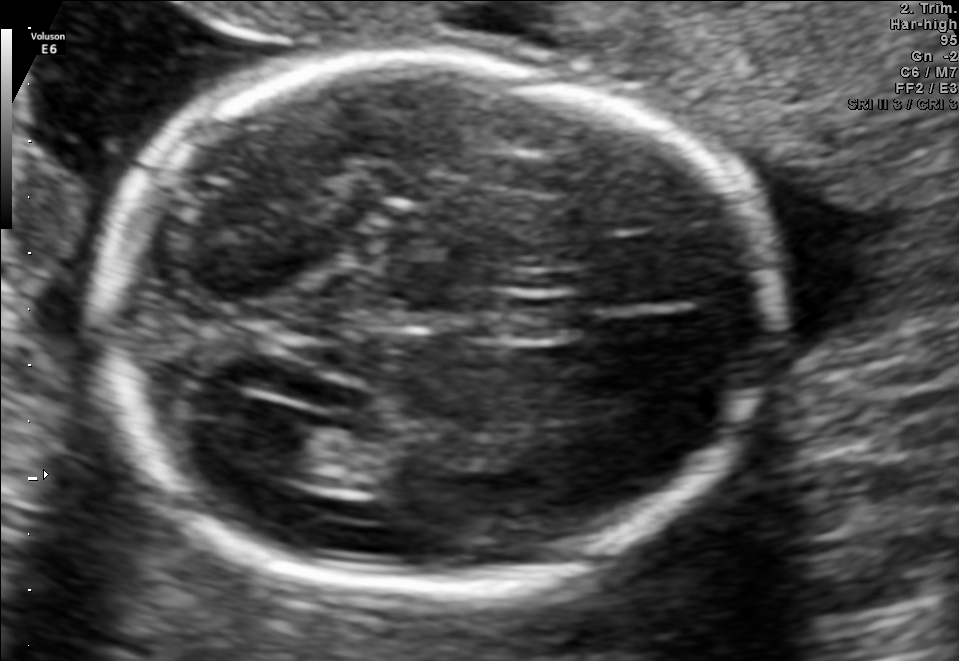
Fetal brain, trans-ventricular plane. Where is the fetal head?

Head bounding box: [80,41,797,612]